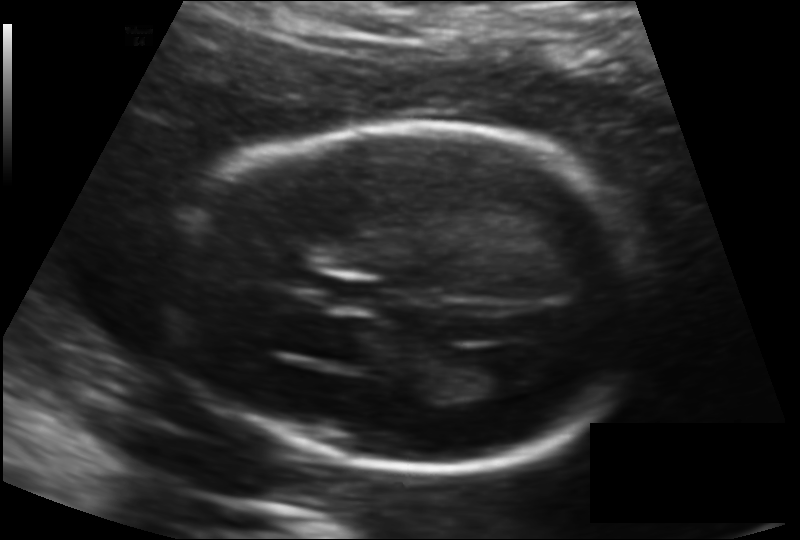
What is the fetal head circumference? Image width is 108.1 mm.

178.4 mm